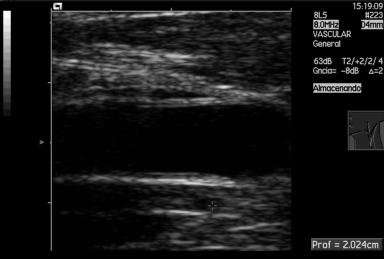
Identify the standard plane in this ultrasound image: fetal abdomen, fetal brain, fetal femur, fetal thorax, maternal cervix, or other. If it's fetal brain and one of the three standard brain planes (trans-thalamic, trans-cerebellum, trans-ventricular), name which.

Other